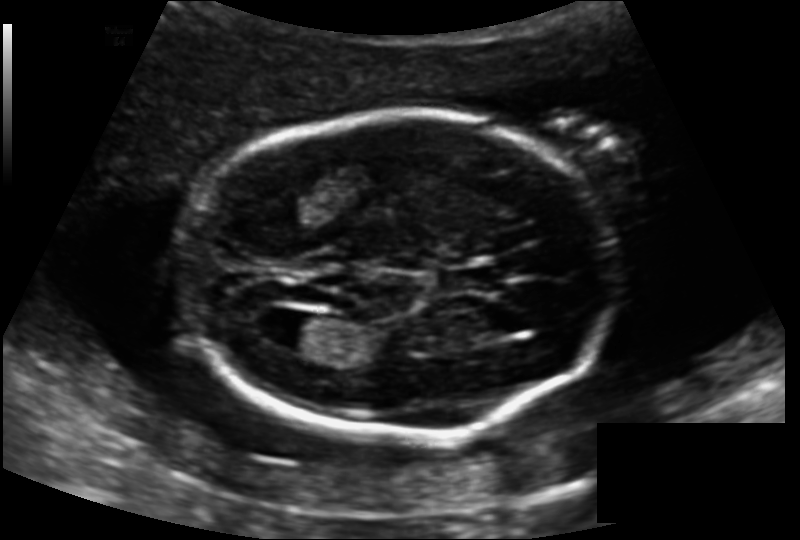
In this fetal head ultrasound, give bounding boxes for the head outline, cavum septum pellucidum (CSP), and lateral ventricle (LV), where visible. Image width: 111.5 mm.

Head: [183,112,614,435]
CSP: [441,264,501,296]
Lateral ventricle: [267,311,331,355]